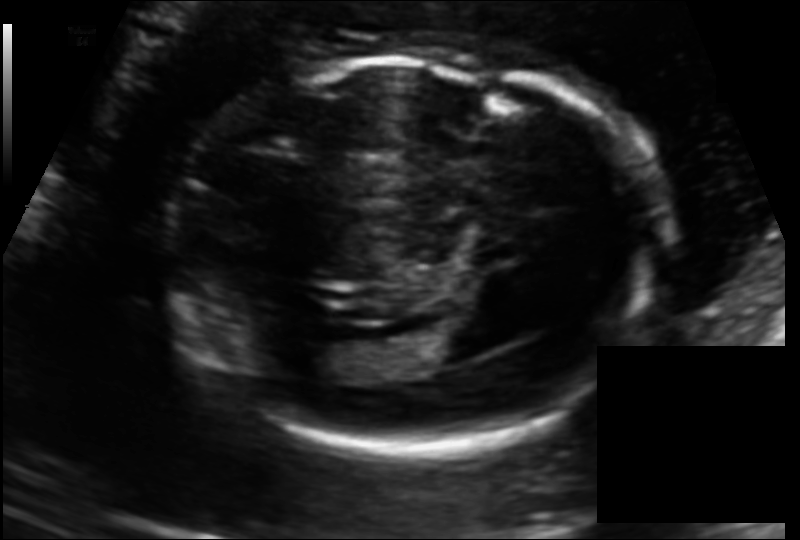
From this fetal ultrasound, estimate the head circumference (image width 100.0 mm).

Head circumference: 176.8 mm.